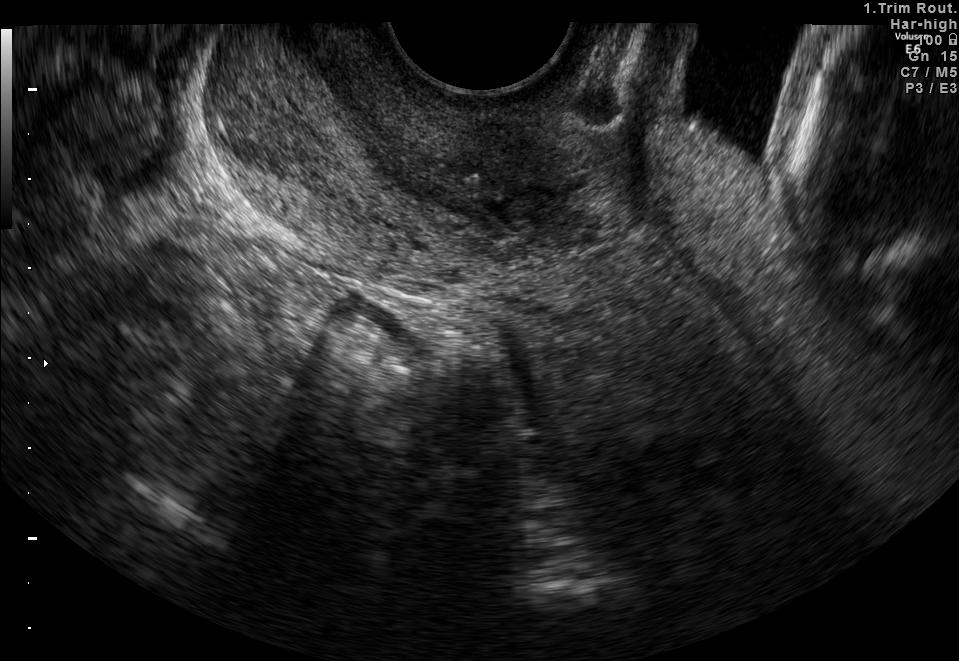
Which standard ultrasound plane is shown: fetal abdomen, fetal brain, fetal femur, fetal thorax, maternal cervix, or other? If it's fetal brain and one of the three standard brain planes (trans-thalamic, trans-cerebellum, trans-ventricular), name which.

Maternal cervix